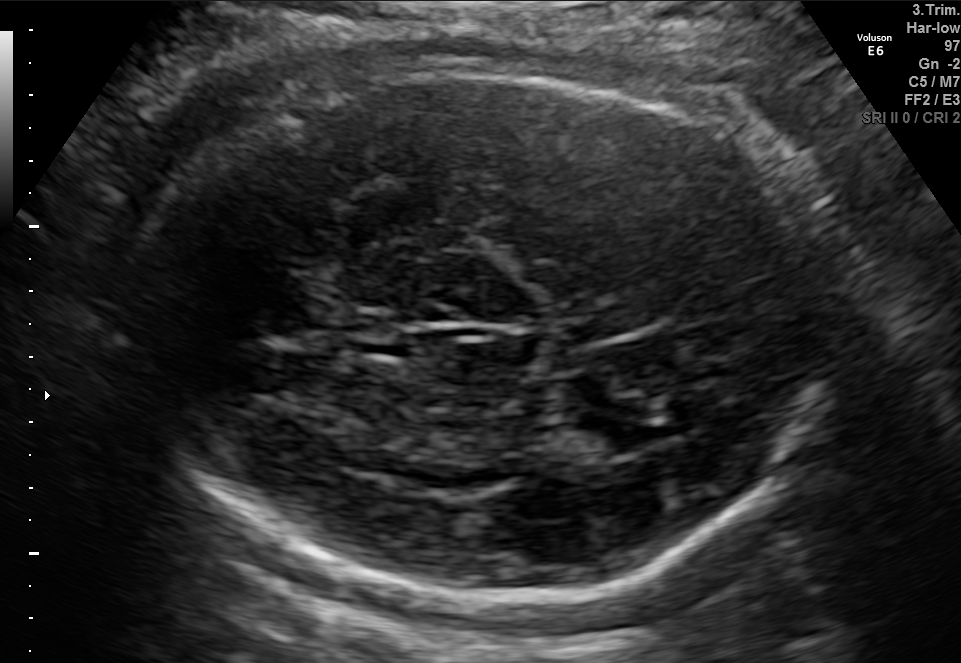
Fetal brain, trans-thalamic plane. Where is the fetal head?

Head bounding box: [131,66,830,611]